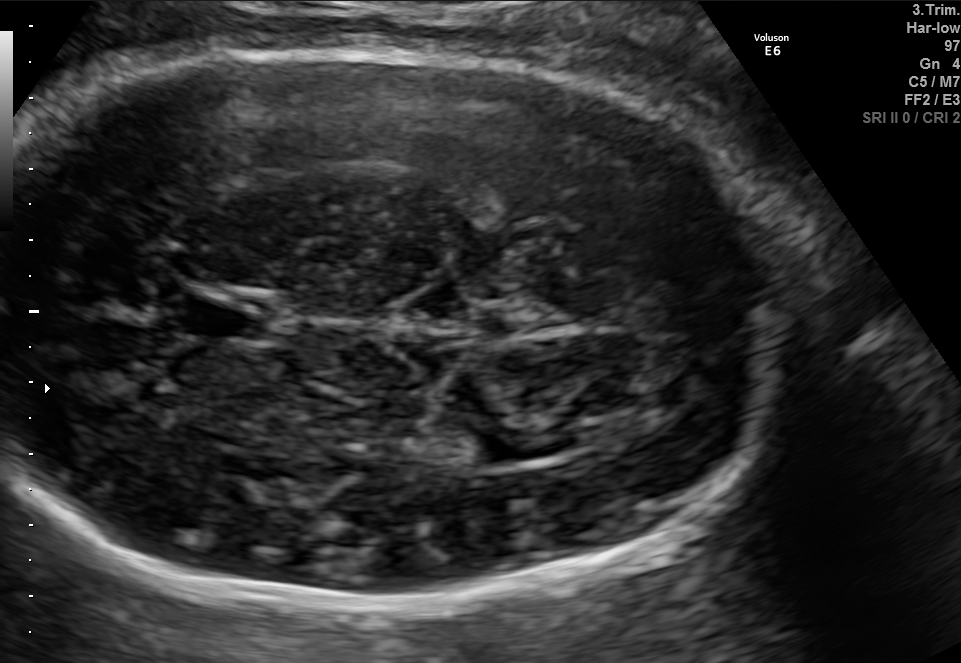
Fetal brain, trans-thalamic plane. Locate the lateral ventricle.

Lateral ventricle: [472,420,563,467]